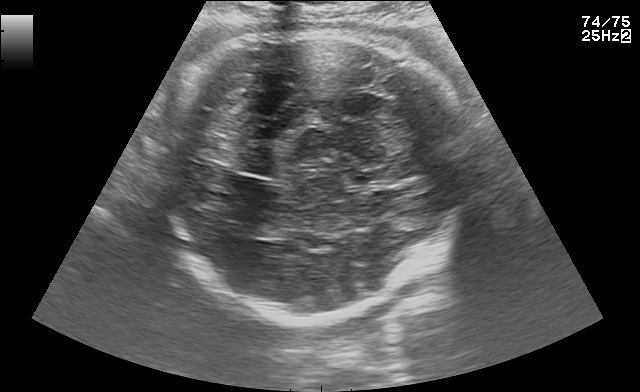
Identify the standard plane in this ultrasound image: fetal abdomen, fetal brain, fetal femur, fetal thorax, maternal cervix, or other. If it's fetal brain and one of the three standard brain planes (trans-thalamic, trans-cerebellum, trans-ventricular), name which.

Fetal brain (trans-thalamic plane)